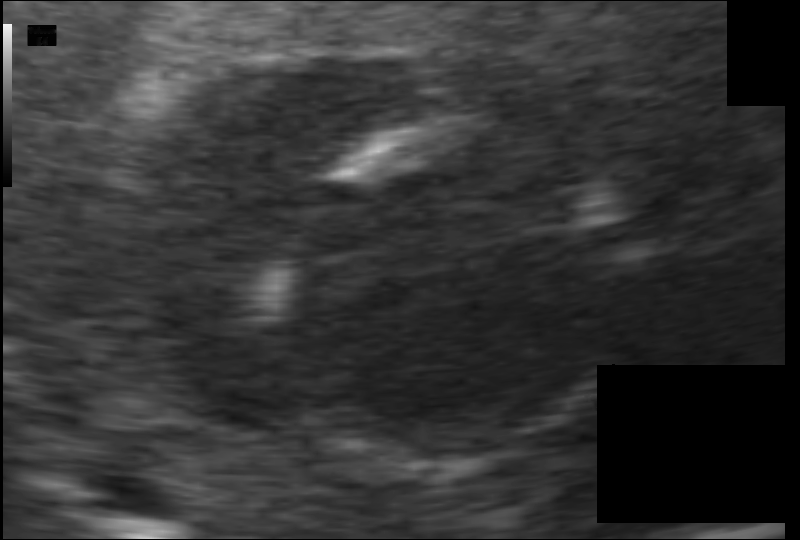
Fetal head ultrasound. Image width: 55.7 mm. Locate the fetal head.

Head: [274,122,622,471]